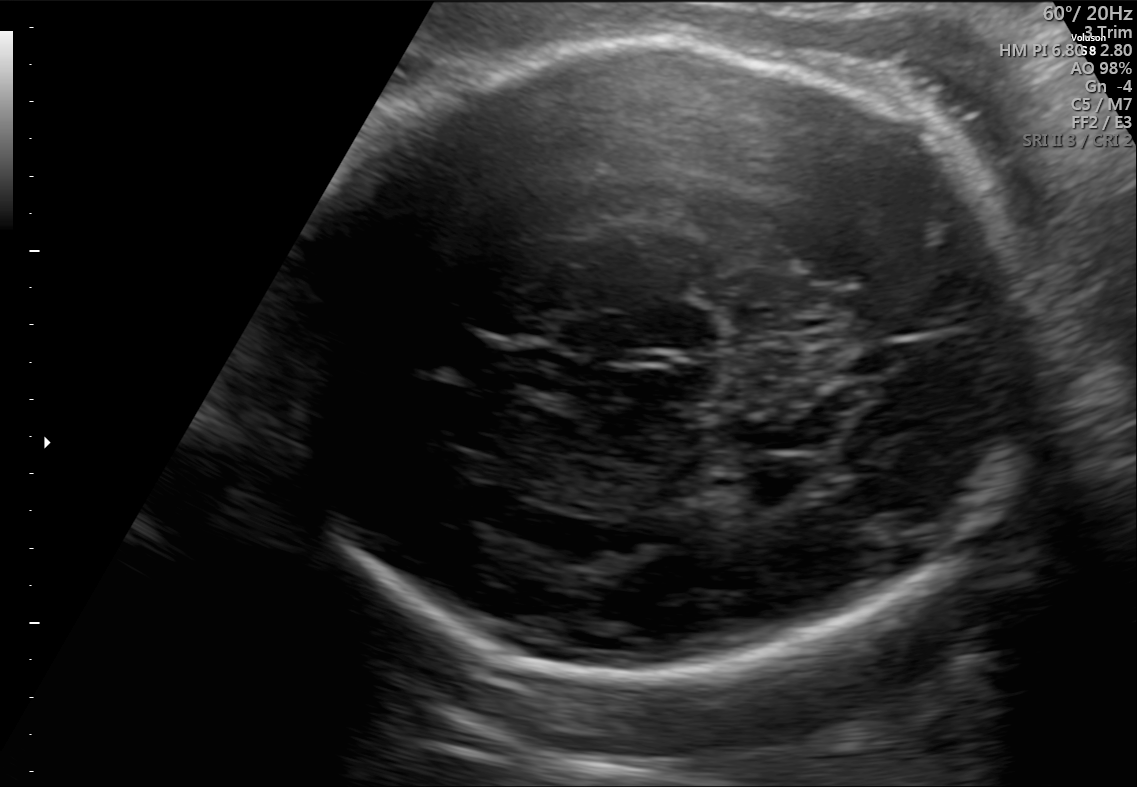
Fetal brain, trans-thalamic plane. Where is the fetal head?

Head bounding box: [270,39,1030,676]